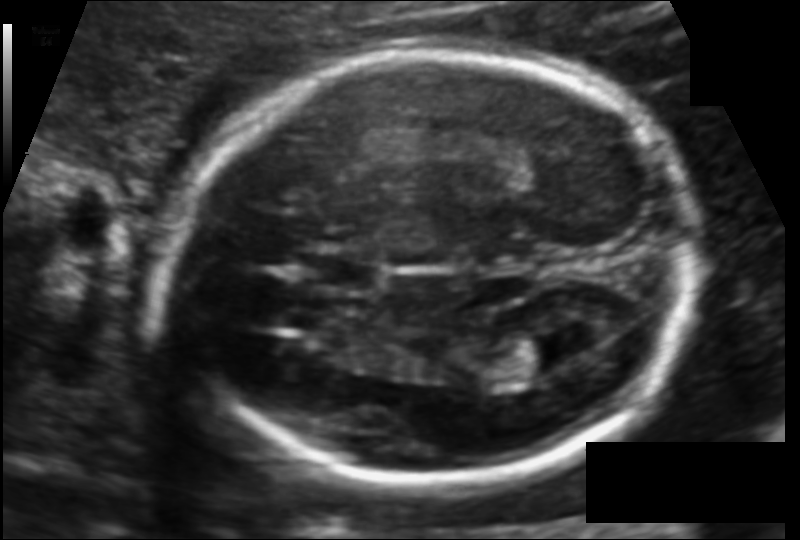
Fetal head ultrasound. Image width: 90.0 mm. Give [x1,y1,x2,y2] bounding boxes for each visible structure among: fetal head, CSP, LV.

Head: [160,51,698,484]
CSP: [298,250,386,294]
Lateral ventricle: [492,336,577,380]